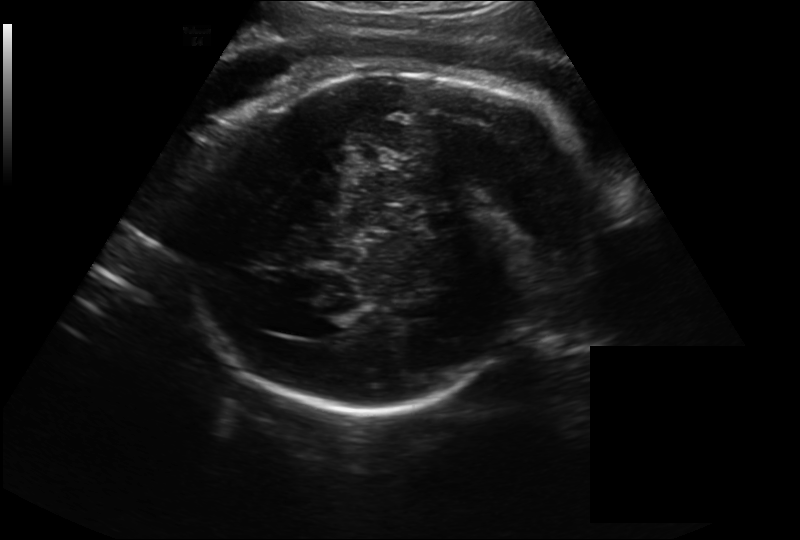
In this fetal head ultrasound, give the bounding box of the lateral ventricle. Image width: 209.3 mm.

[300,314,346,339]